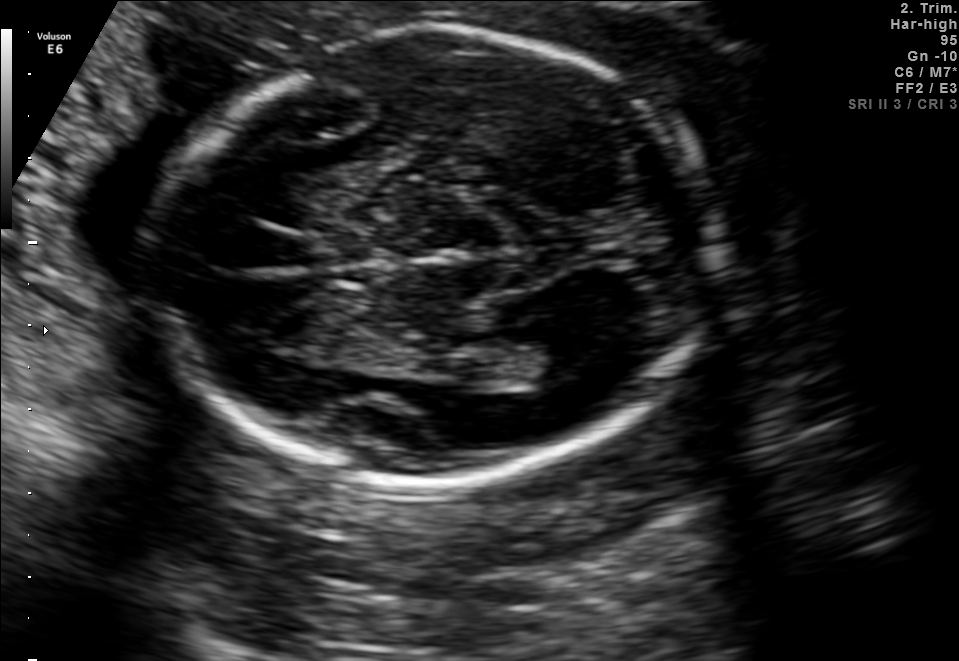
In this fetal brain, trans-ventricular plane, give bounding boxes for the head outline, cavum septum pellucidum (CSP), and lateral ventricle (LV), where visible.

Head: [148,28,727,489]
CSP: [305,248,384,283]
Lateral ventricle: [521,324,604,383]